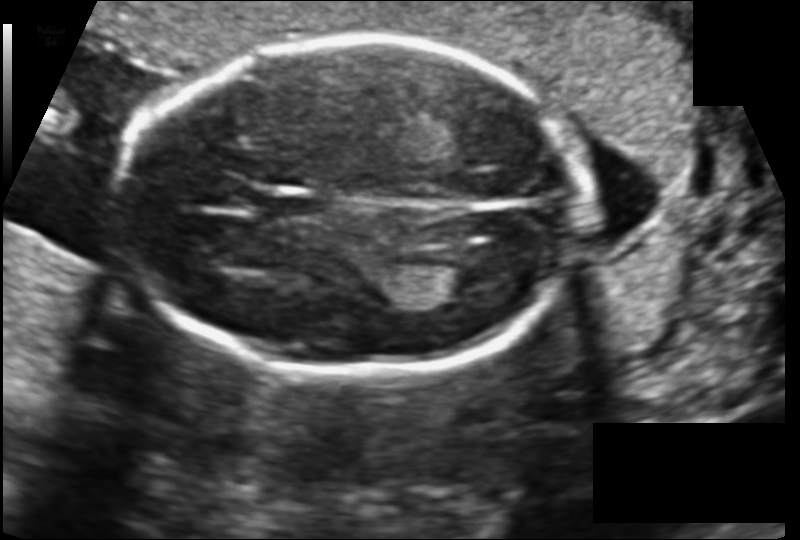
Fetal head ultrasound. Image width: 102.7 mm. Where is the fetal head?

Head bounding box: [123,38,584,378]